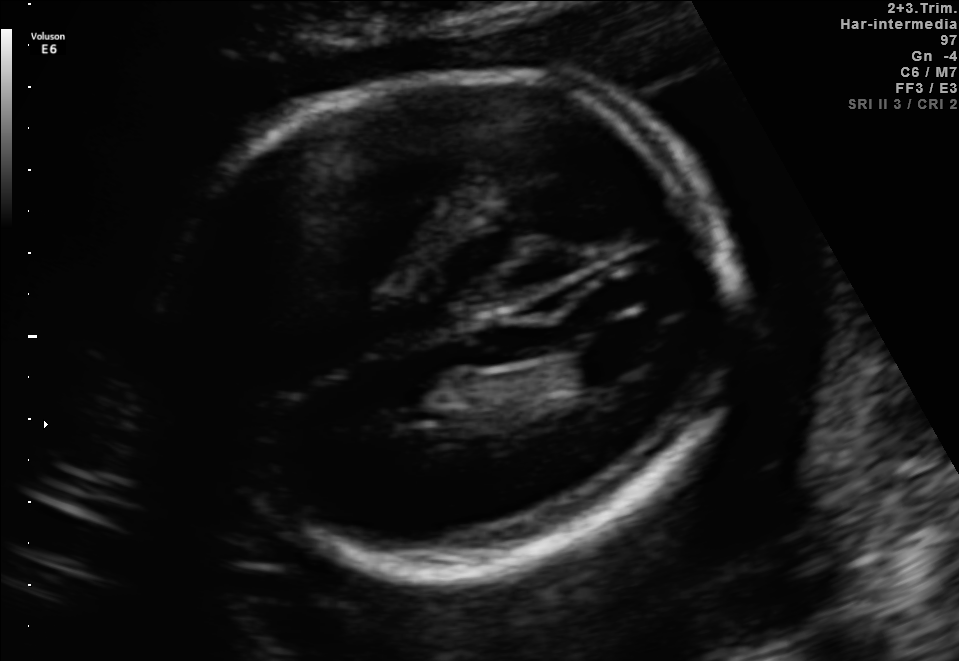
Fetal brain, trans-ventricular plane. Where is the fetal head?

Head bounding box: [159,61,758,582]